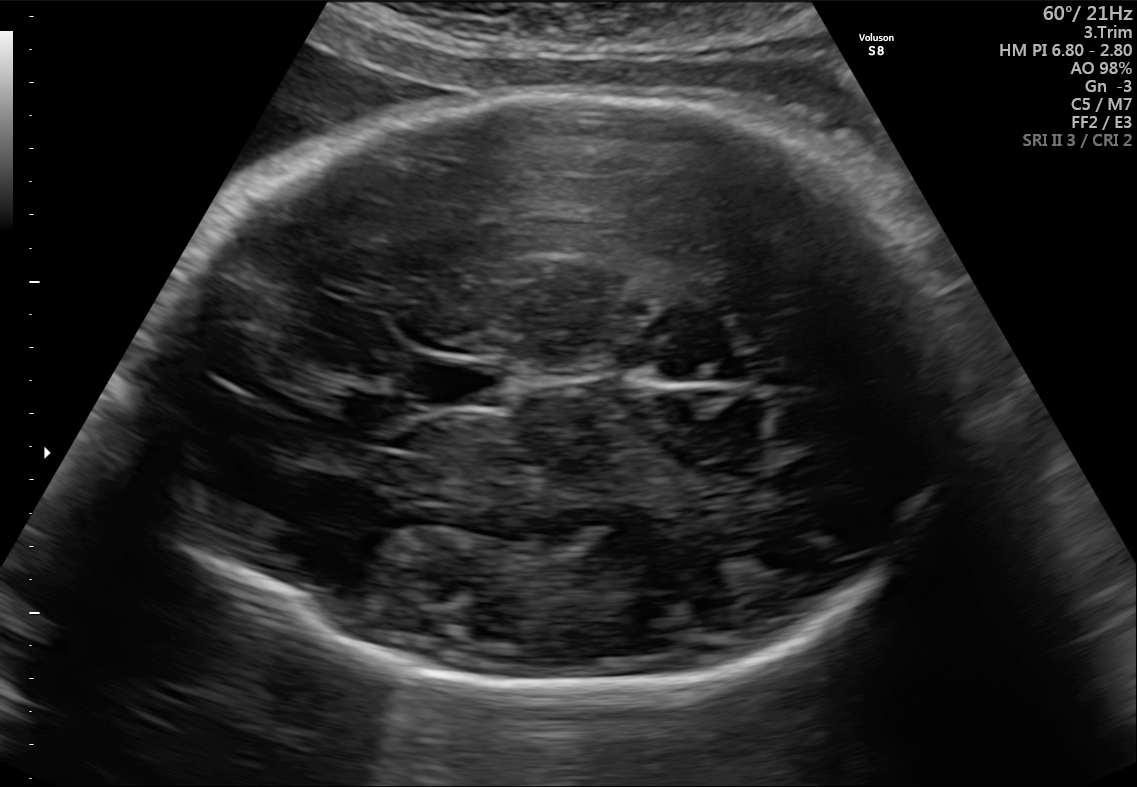
In this fetal brain, trans-thalamic plane, give bounding boxes for the head outline, cavum septum pellucidum (CSP), and lateral ventricle (LV), where visible.

Head: [130,92,966,693]
CSP: [424,359,500,410]